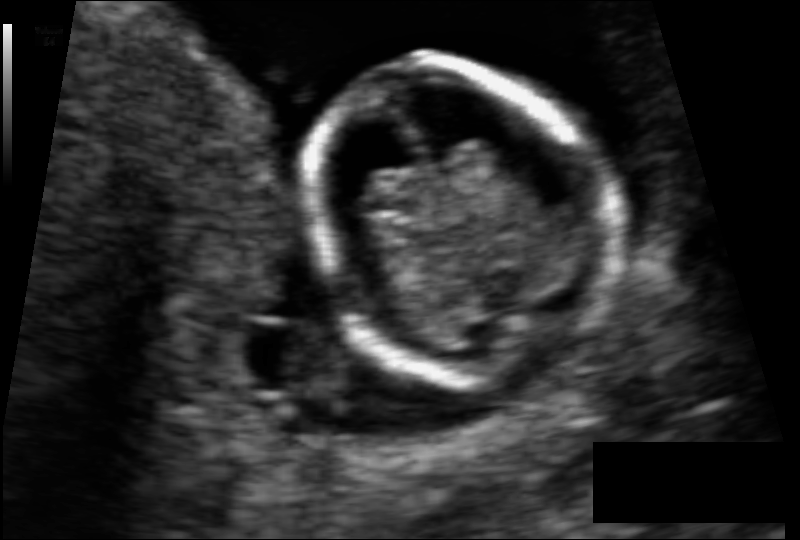
In this fetal head ultrasound, give the bounding box of the fetal head. Image width: 58.7 mm.

[306,57,617,386]